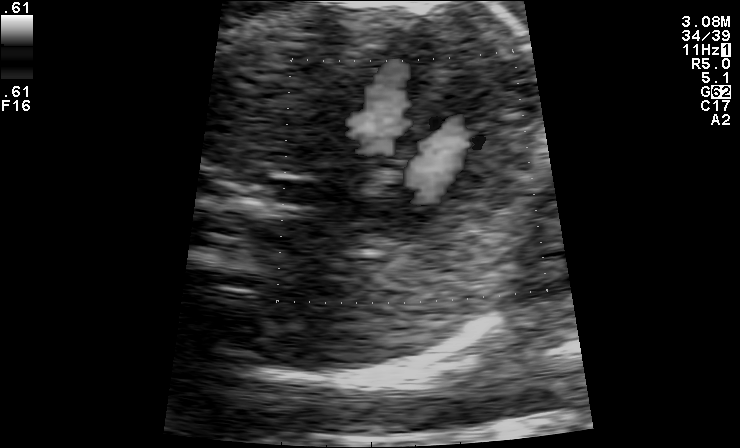
This is a 2D ultrasound frame. Does it show fetal abdomen, fetal brain, fetal femur, fetal thorax, maternal cervix, or other? If it's fetal brain and one of the three standard brain planes (trans-thalamic, trans-cerebellum, trans-ventricular), name which.

Other